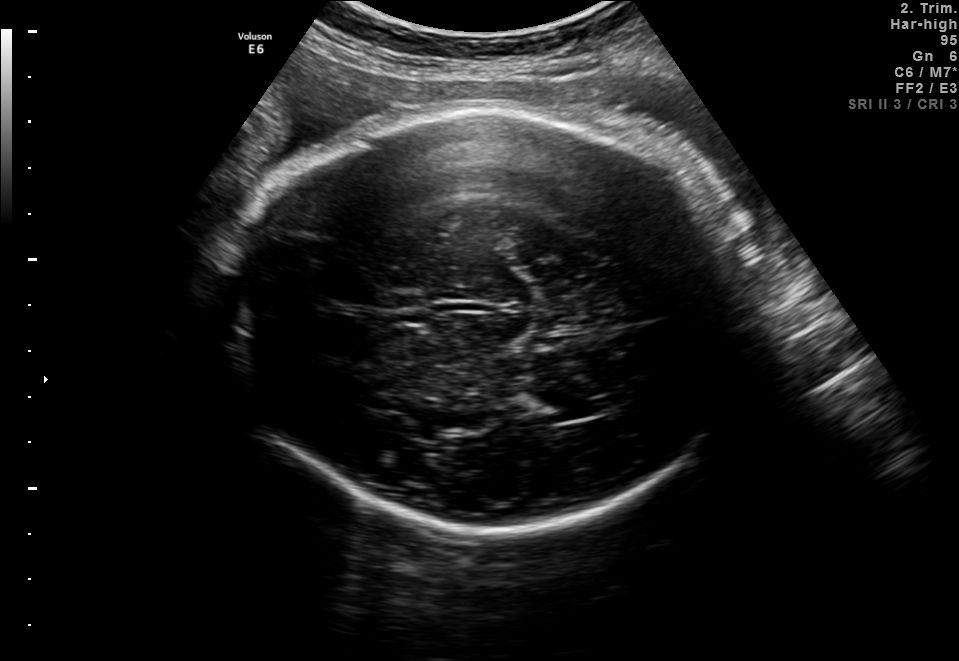
Fetal brain, trans-thalamic plane. Give [x1,y1,x2,y2] bounding boxes for each visible structure among: fetal head, CSP, LV.

Head: [232,106,751,527]
Lateral ventricle: [513,380,609,429]